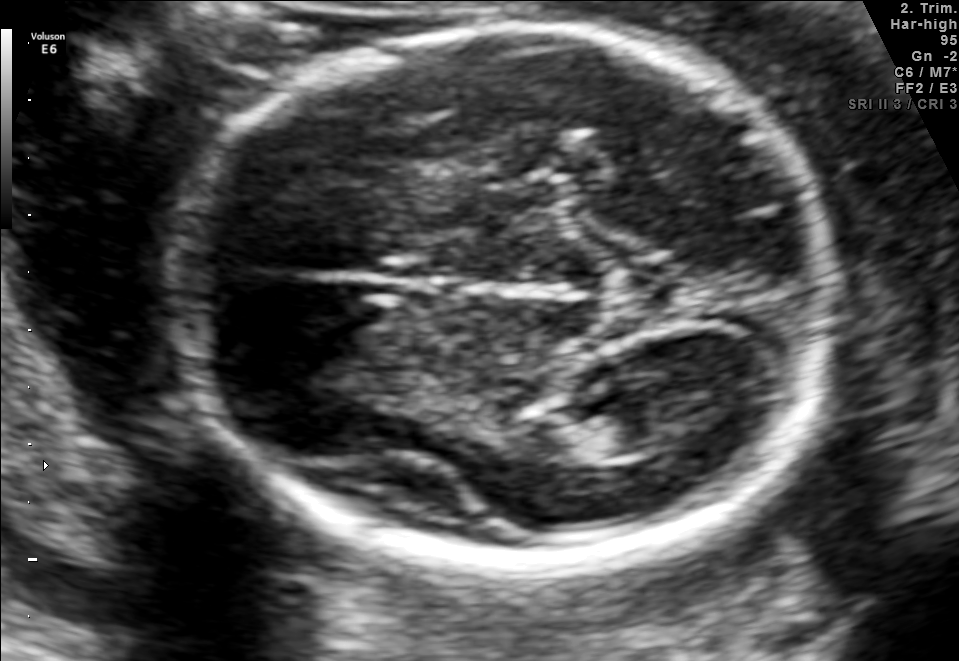
Fetal brain, trans-thalamic plane. Locate the fetal head and, if visible, the cavum septum pellucidum (CSP) and lateral ventricle (LV). Give bounding boxes as [x1,y1,x2,y2].

Head: [169,28,834,563]
Lateral ventricle: [552,382,672,470]